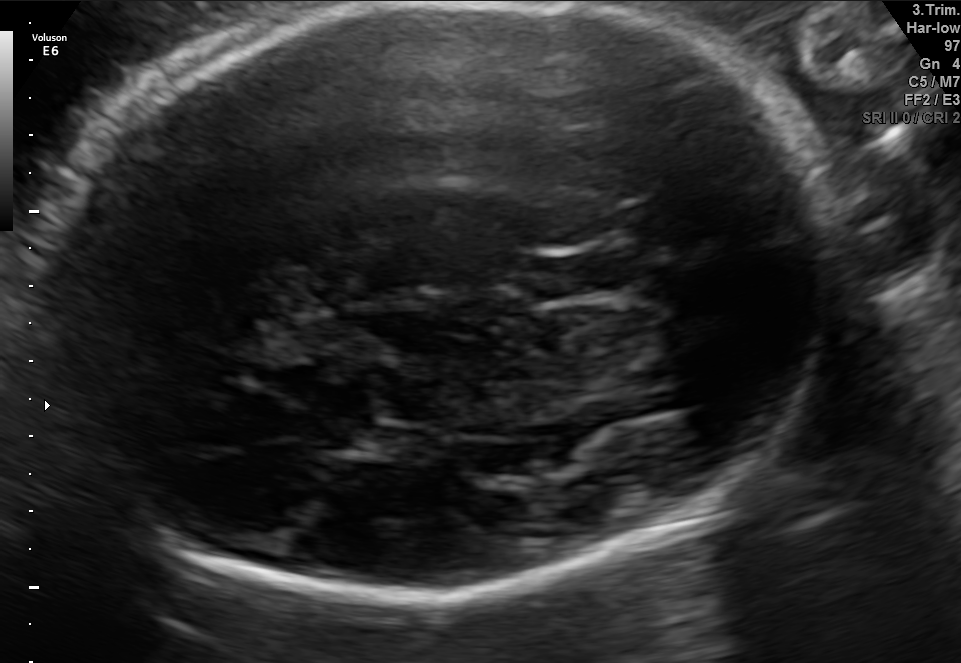
Fetal brain, trans-thalamic plane. Locate the fetal head and, if visible, the cavum septum pellucidum (CSP) and lateral ventricle (LV). Give bounding boxes as [x1,y1,x2,y2].

Head: [37,3,840,596]
CSP: [527,249,619,304]
Lateral ventricle: [310,409,390,459]